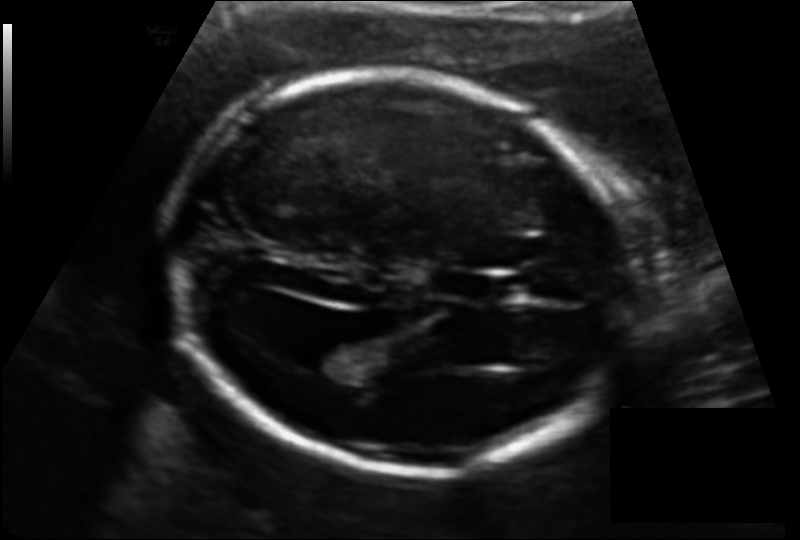
In this fetal head ultrasound, give the bounding box of the lateral ventricle. Image width: 104.7 mm.

[288,329,364,383]